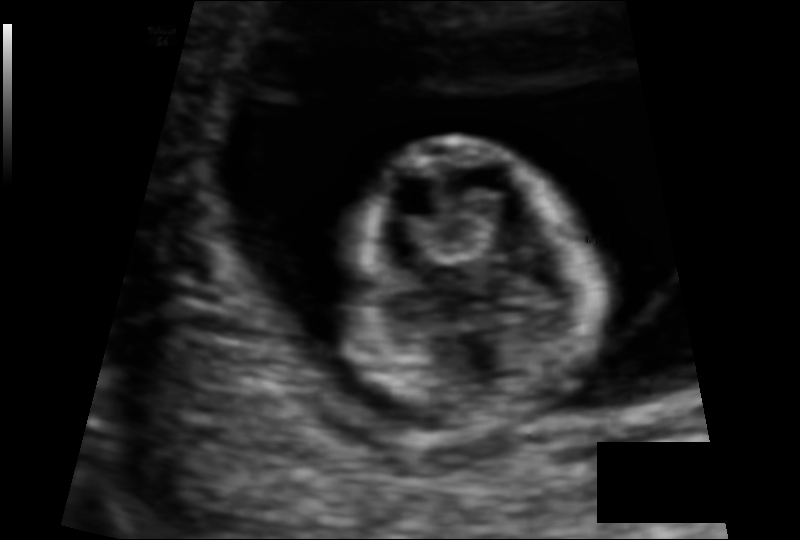
Fetal head ultrasound. Image width: 70.2 mm. Locate the fetal head.

Head: [349,138,596,428]